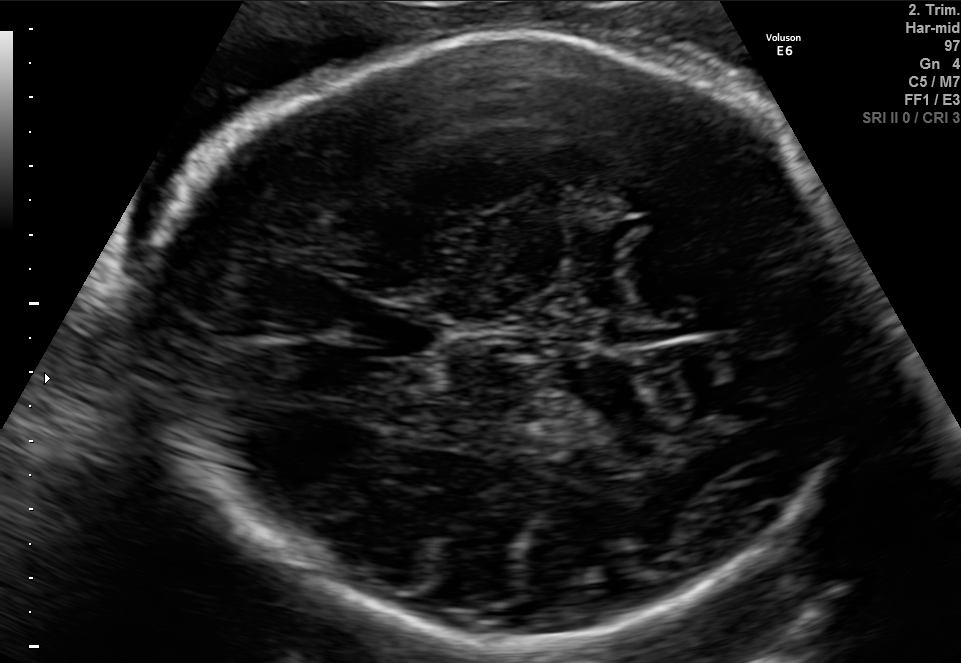
Fetal brain, trans-thalamic plane. Locate the fetal head.

Head: [148,31,861,648]